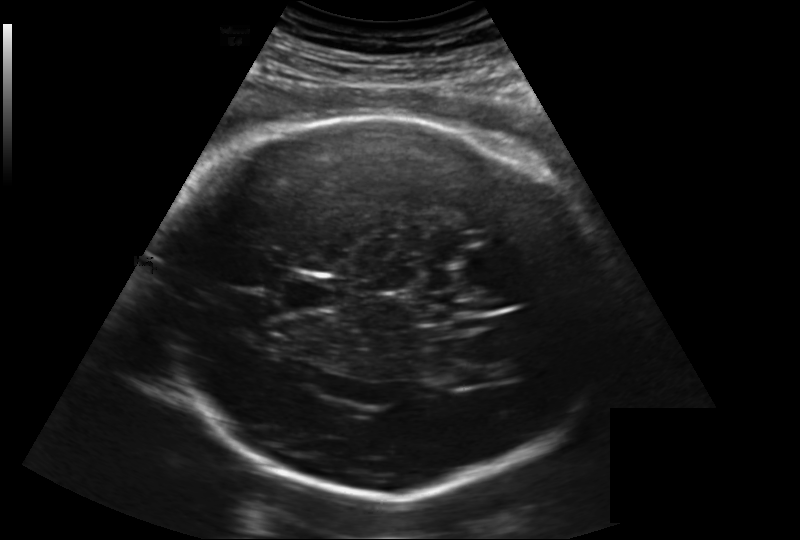
Fetal head ultrasound. Image width: 175.3 mm. Where is the cavum septum pellucidum?

CSP bounding box: [280,278,336,311]